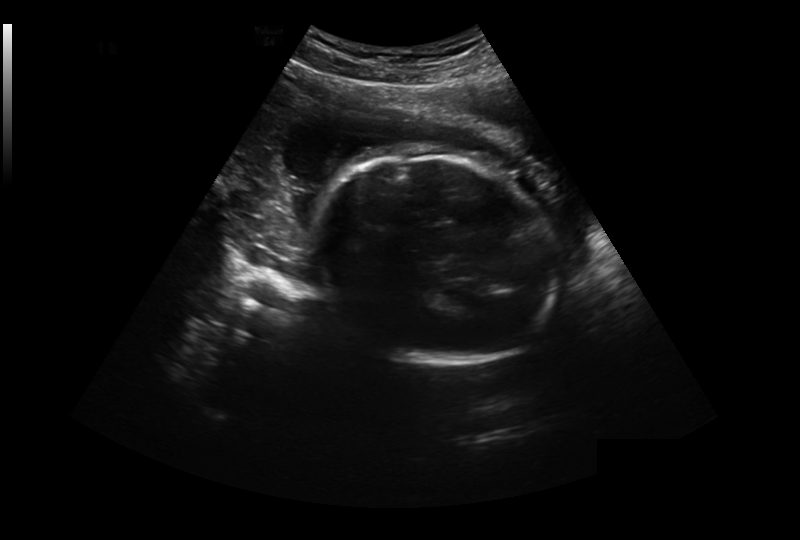
Estimate the fetal head circumference from this 2D ultrasound.

Head circumference: 241.7 mm (image width 261.2 mm).